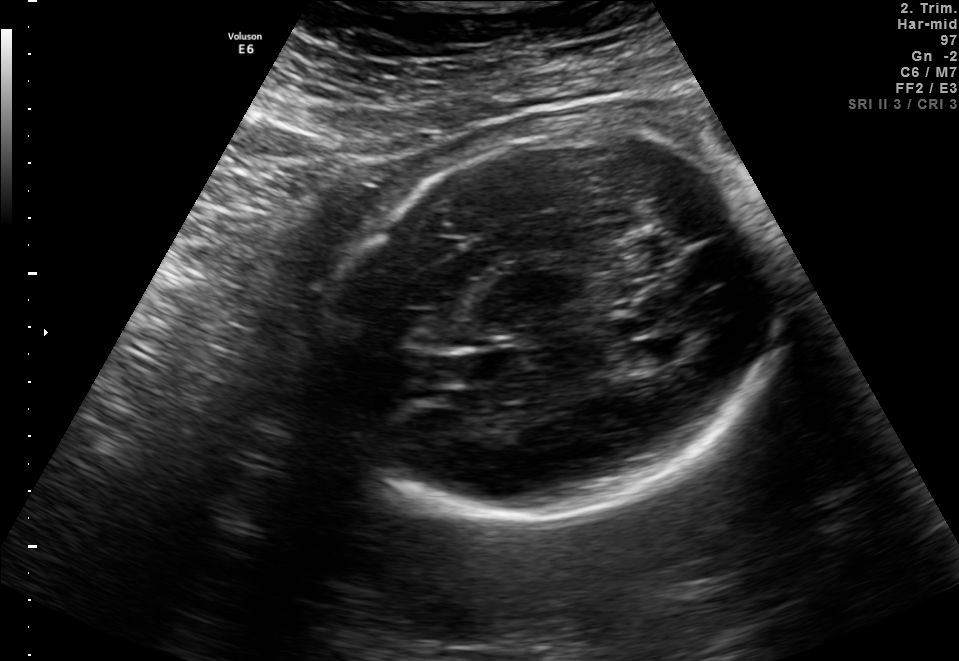
Fetal brain, trans-ventricular plane. Where is the fetal head?

Head bounding box: [317,127,790,526]